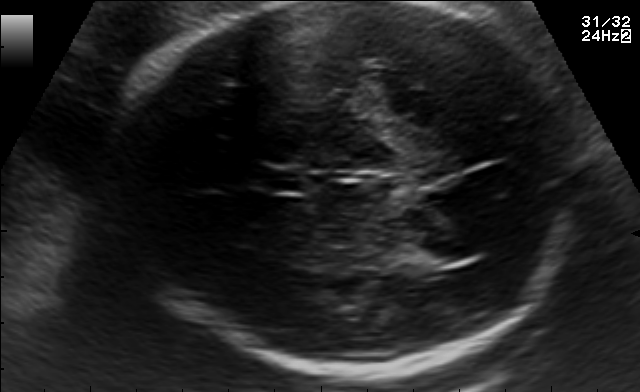
Fetal brain, trans-thalamic plane. Where is the lateral ventricle?

Lateral ventricle bounding box: [409,227,485,275]